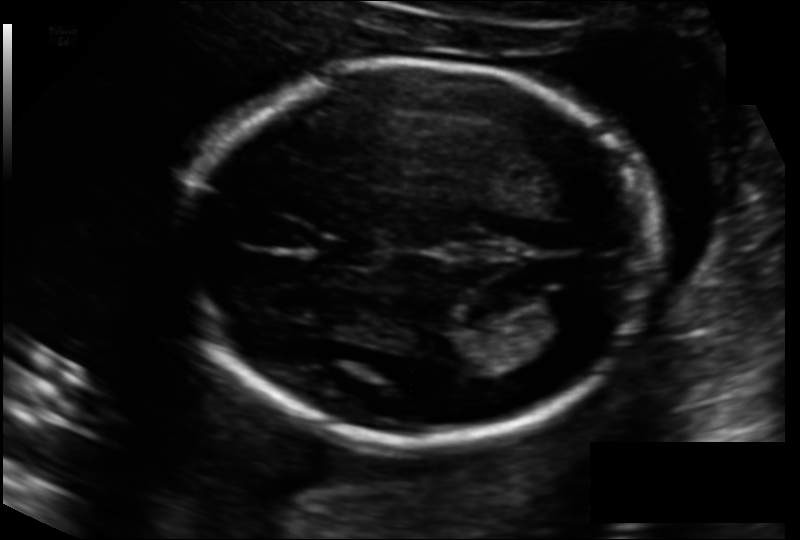
Estimate the fetal head circumference from this 2D ultrasound.

Head circumference: 182.9 mm (image width 106.6 mm).